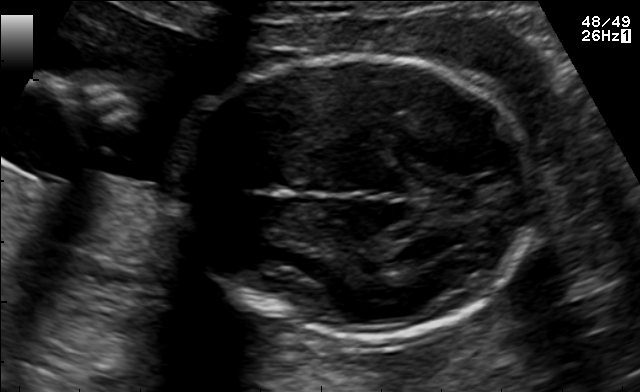
Identify the standard plane in this ultrasound image: fetal abdomen, fetal brain, fetal femur, fetal thorax, maternal cervix, or other. If it's fetal brain and one of the three standard brain planes (trans-thalamic, trans-cerebellum, trans-ventricular), name which.

Fetal brain (trans-thalamic plane)